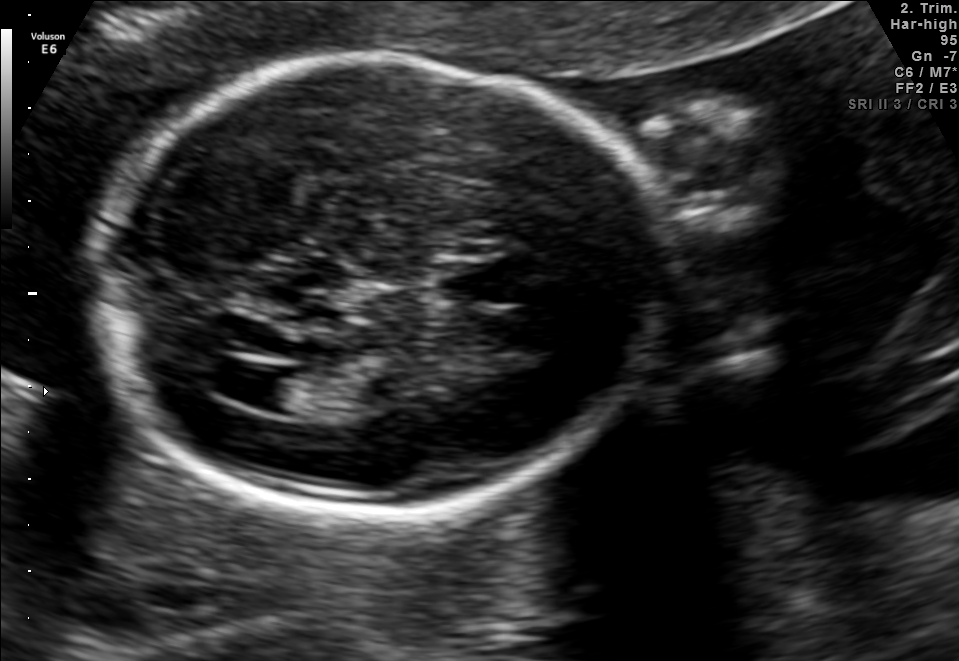
Which standard ultrasound plane is shown: fetal abdomen, fetal brain, fetal femur, fetal thorax, maternal cervix, or other? If it's fetal brain and one of the three standard brain planes (trans-thalamic, trans-cerebellum, trans-ventricular), name which.

Fetal brain (trans-ventricular plane)